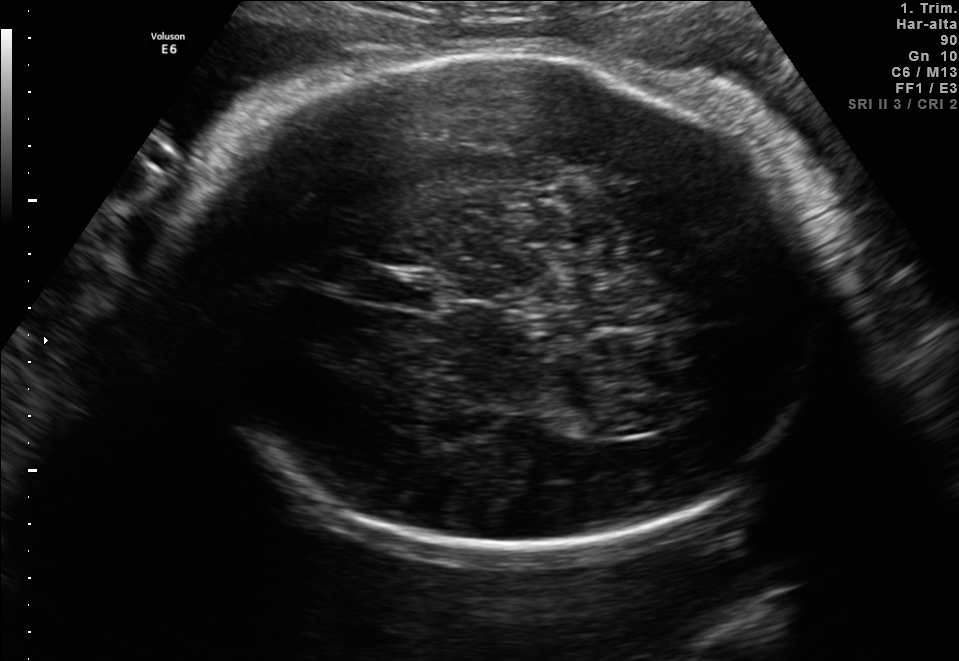
In this fetal brain, trans-thalamic plane, give the bounding box of the lateral ventricle.

[586,402,661,441]